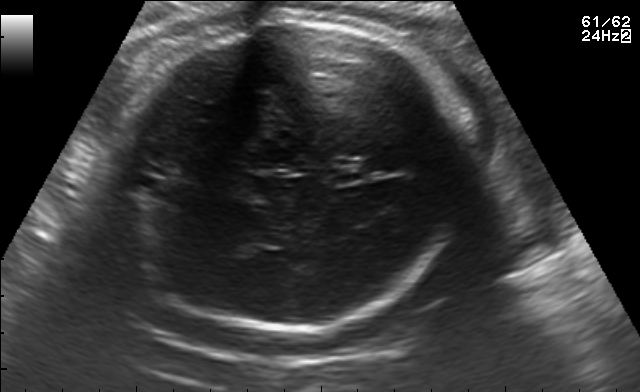
Fetal brain, trans-thalamic plane. Give [x1,y1,x2,y2] bounding boxes for each visible structure among: fetal head, CSP, LV.

Head: [101,21,468,330]